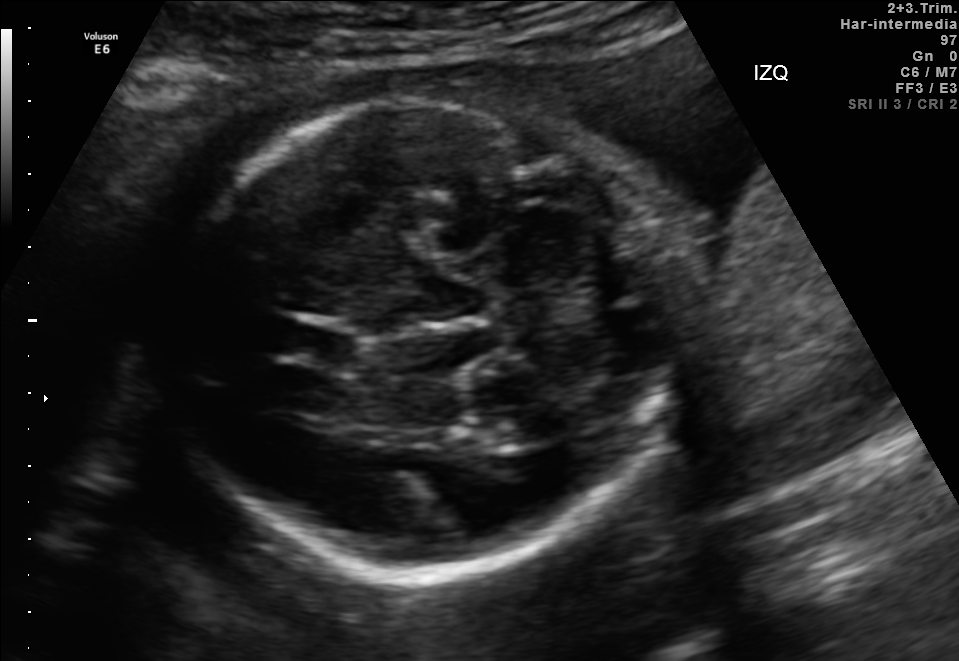
This is a 2D ultrasound frame. Does it show fetal abdomen, fetal brain, fetal femur, fetal thorax, maternal cervix, or other? If it's fetal brain and one of the three standard brain planes (trans-thalamic, trans-cerebellum, trans-ventricular), name which.

Fetal brain (trans-cerebellum plane)